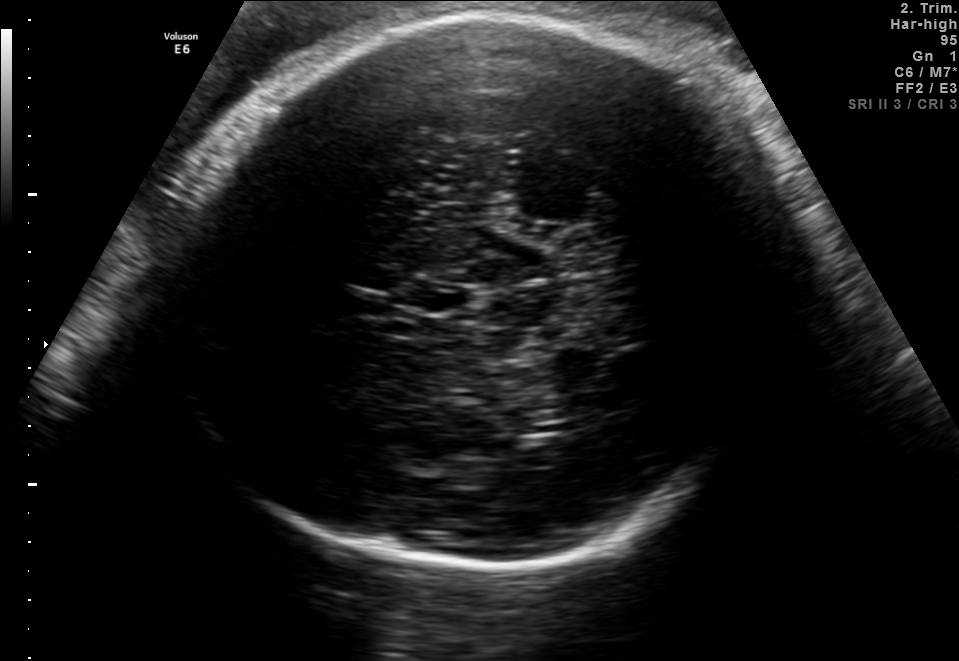
In this fetal brain, trans-thalamic plane, give the bounding box of the fetal head.

[169,15,780,578]